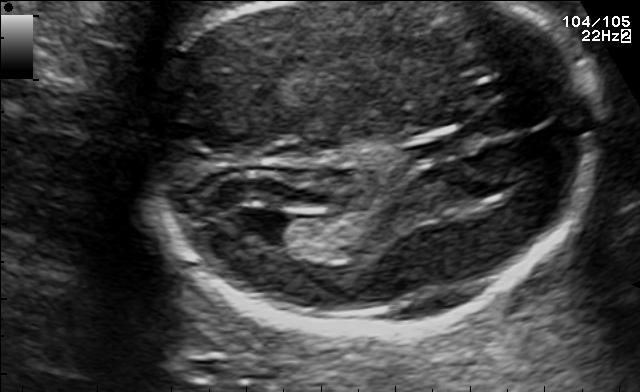
In this fetal brain, trans-ventricular plane, give bounding boxes for the cavum septum pellucidum (CSP) and lateral ventricle (LV), where visible.

CSP: [398,116,487,173]
Lateral ventricle: [227,197,305,249]